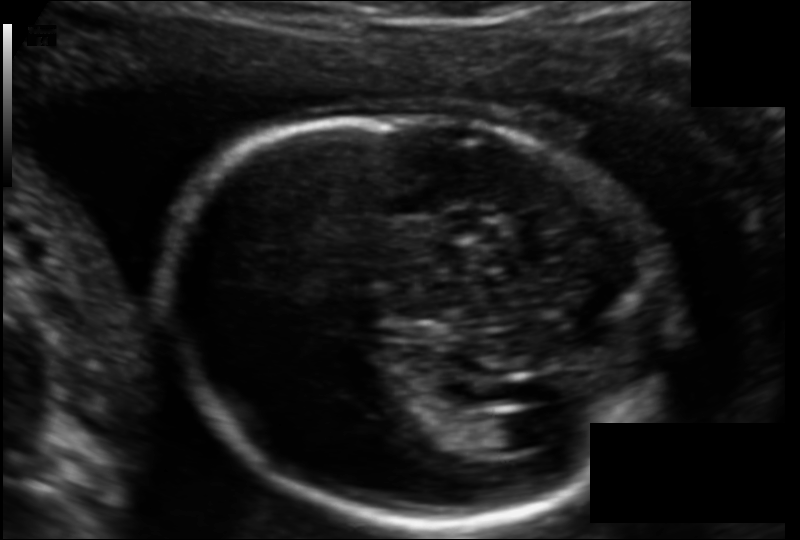
What is the fetal head circumference? Image width is 98.5 mm.

180.8 mm